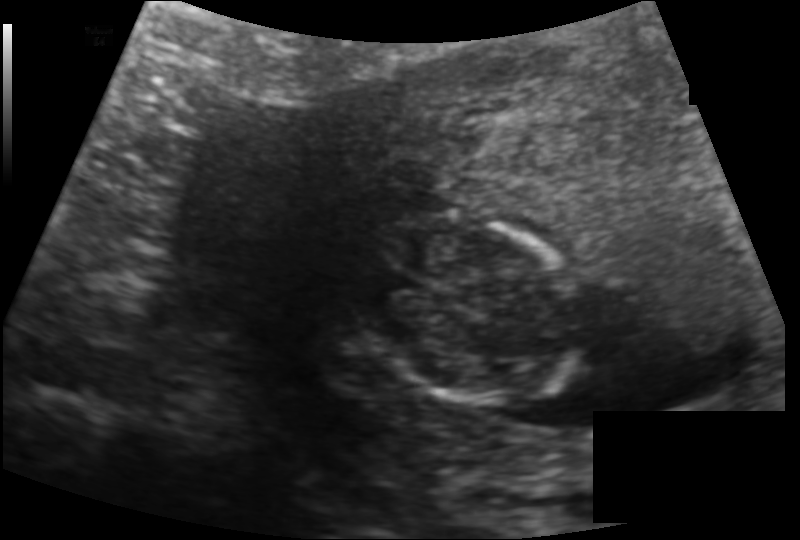
Estimate the fetal head circumference from this 2D ultrasound. Image width: 102.6 mm.

Head circumference: 87.0 mm.